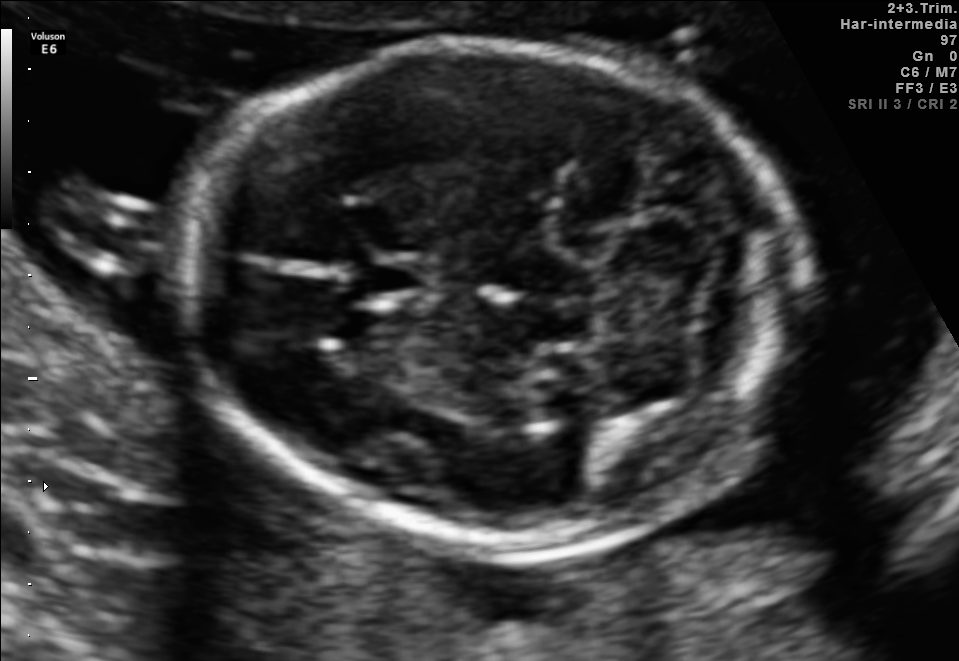
Fetal brain, trans-cerebellum plane. Locate the cavum septum pellucidum.

CSP: [356,255,437,308]